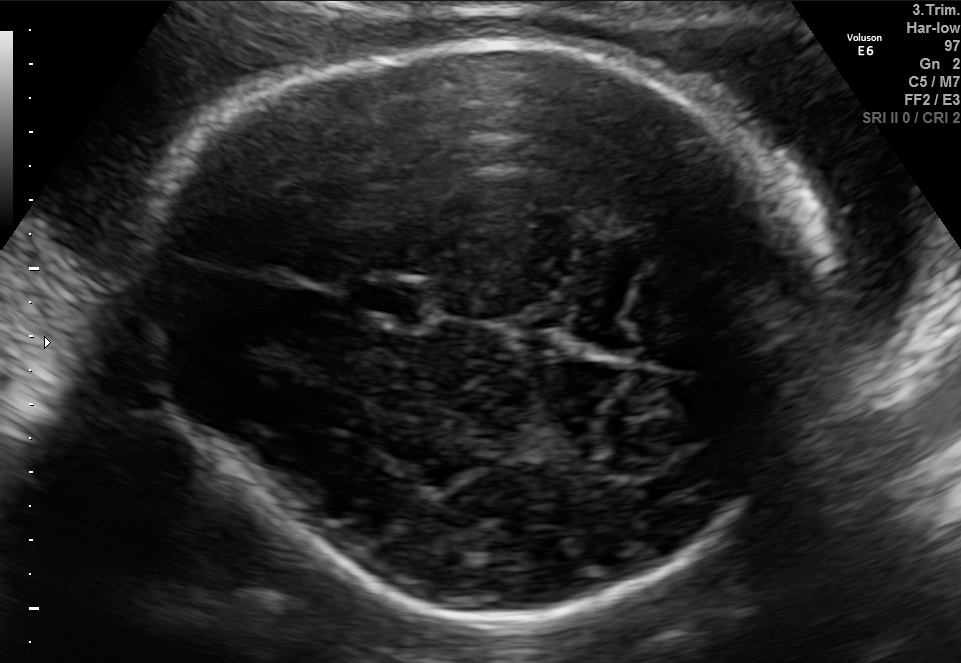
Fetal brain, trans-thalamic plane. Locate the fetal head.

Head: [134,33,827,628]